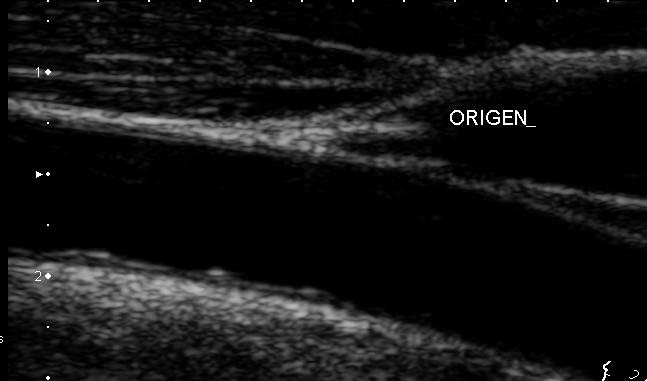
Identify the standard plane in this ultrasound image: fetal abdomen, fetal brain, fetal femur, fetal thorax, maternal cervix, or other. If it's fetal brain and one of the three standard brain planes (trans-thalamic, trans-cerebellum, trans-ventricular), name which.

Other